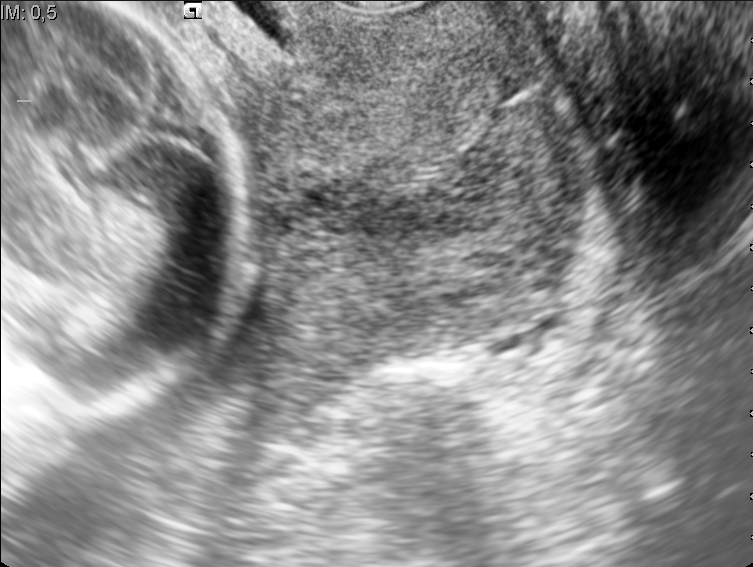
Which standard ultrasound plane is shown: fetal abdomen, fetal brain, fetal femur, fetal thorax, maternal cervix, or other? If it's fetal brain and one of the three standard brain planes (trans-thalamic, trans-cerebellum, trans-ventricular), name which.

Maternal cervix